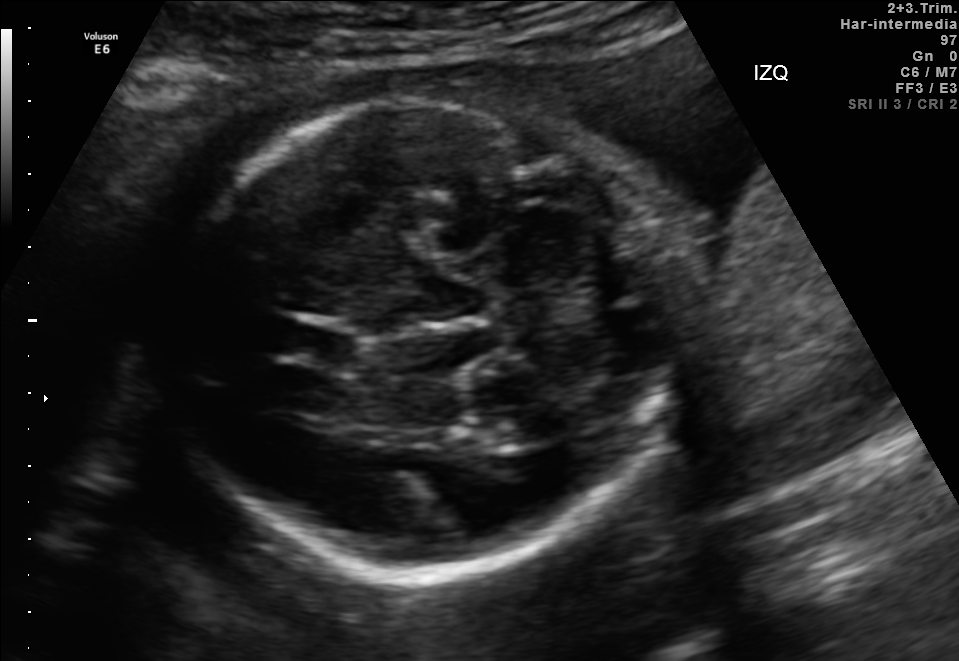
Fetal brain, trans-cerebellum plane. Locate the cavum septum pellucidum.

CSP: [278,315,362,372]